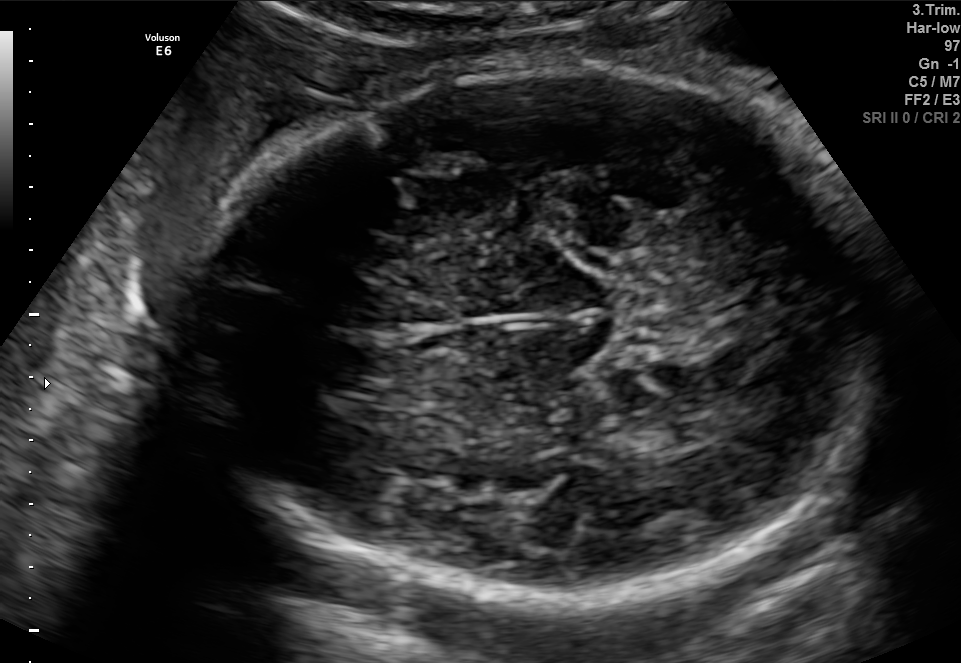
This is a 2D ultrasound frame. Does it show fetal abdomen, fetal brain, fetal femur, fetal thorax, maternal cervix, or other? If it's fetal brain and one of the three standard brain planes (trans-thalamic, trans-cerebellum, trans-ventricular), name which.

Fetal brain (trans-thalamic plane)